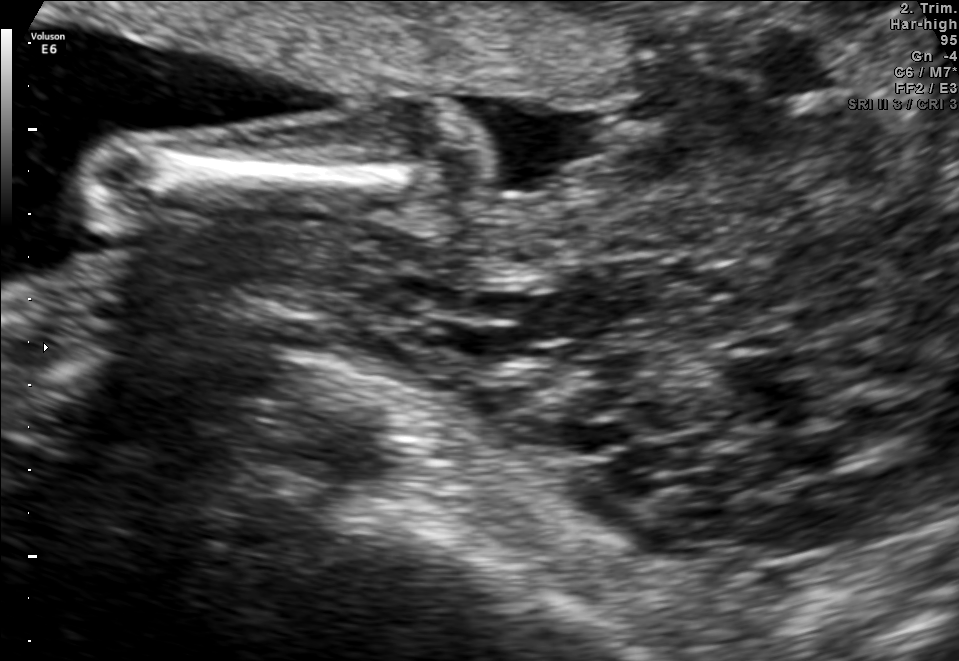
Identify the standard plane in this ultrasound image: fetal abdomen, fetal brain, fetal femur, fetal thorax, maternal cervix, or other. If it's fetal brain and one of the three standard brain planes (trans-thalamic, trans-cerebellum, trans-ventricular), name which.

Other